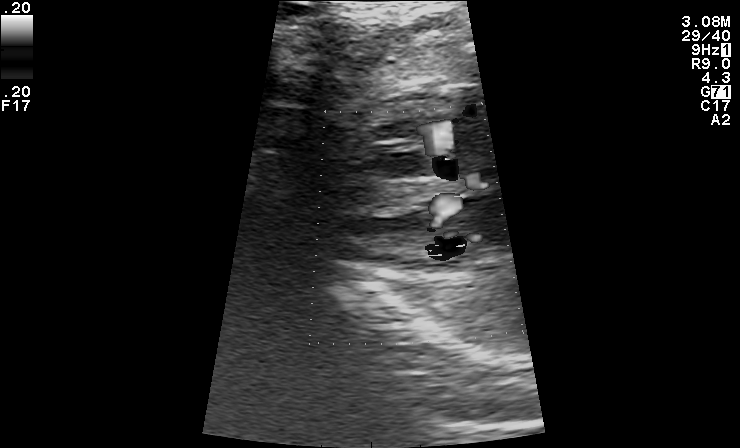
Which standard ultrasound plane is shown: fetal abdomen, fetal brain, fetal femur, fetal thorax, maternal cervix, or other? If it's fetal brain and one of the three standard brain planes (trans-thalamic, trans-cerebellum, trans-ventricular), name which.

Other